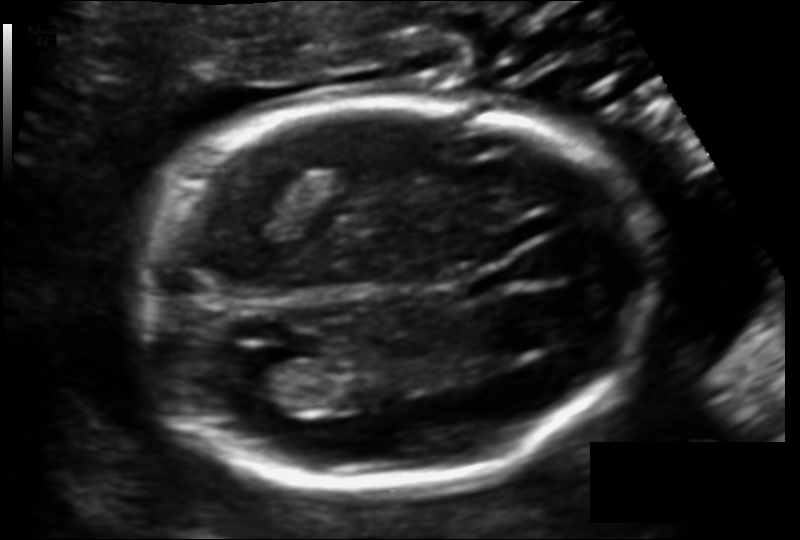
Fetal head ultrasound. Image width: 97.3 mm. Where is the lateral ventricle?

Lateral ventricle bounding box: [241,357,319,413]